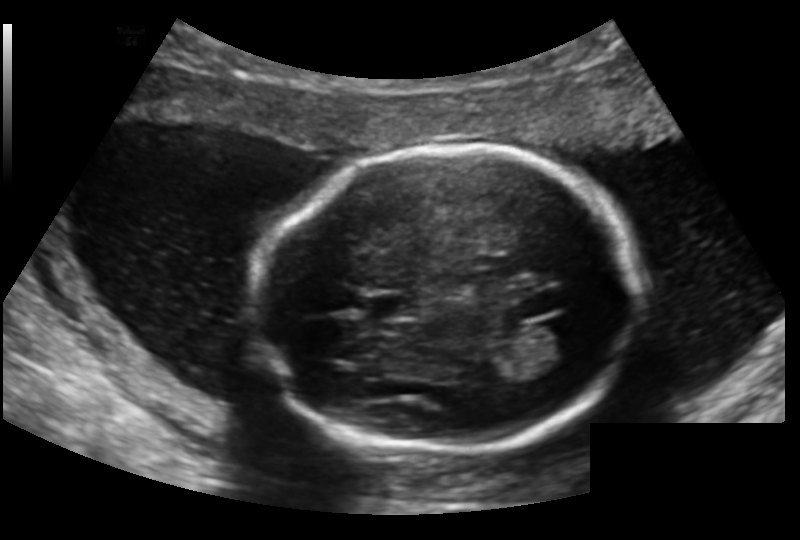
Fetal head ultrasound. Image width: 127.4 mm. Where is the lateral ventricle?

Lateral ventricle bounding box: [531,313,595,366]